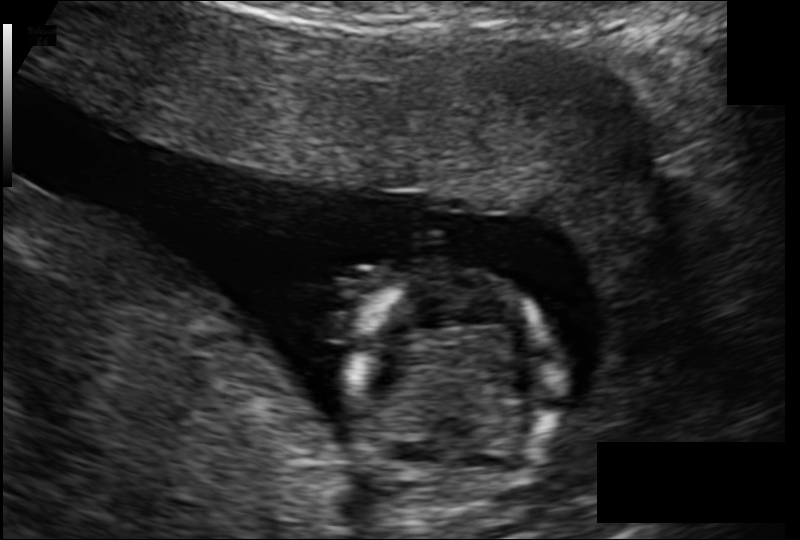
Fetal head ultrasound. Image width: 98.6 mm. Give [x1,y1,x2,y2] bounding boxes for each visible structure among: fetal head, CSP, LV.

Head: [344,270,560,511]